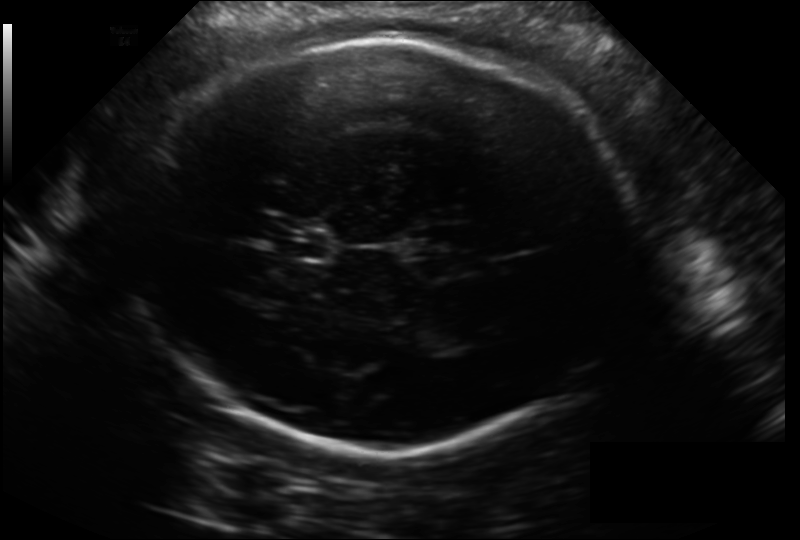
Fetal head ultrasound. Image width: 168.5 mm. Locate the cavum septum pellucidum.

CSP: [272,222,330,263]